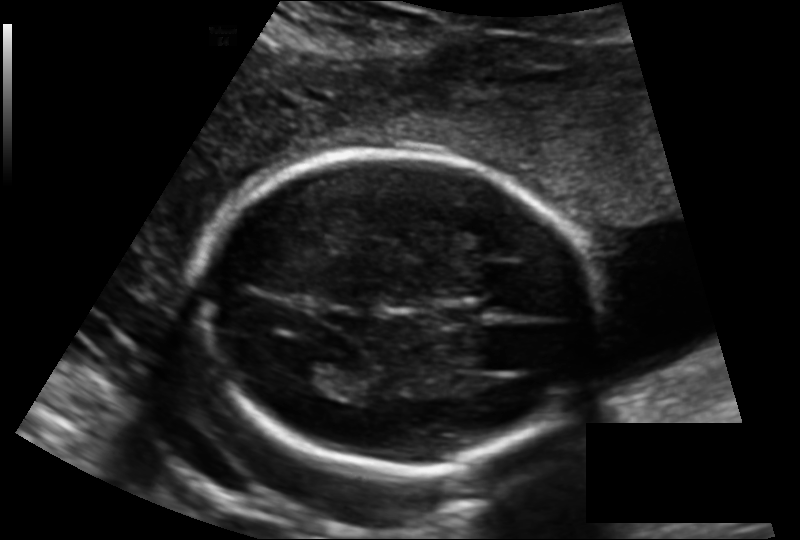
Measure the fetal head circumference shown in this ultrasound image. Image width: 114.7 mm.

Head circumference: 169.0 mm.